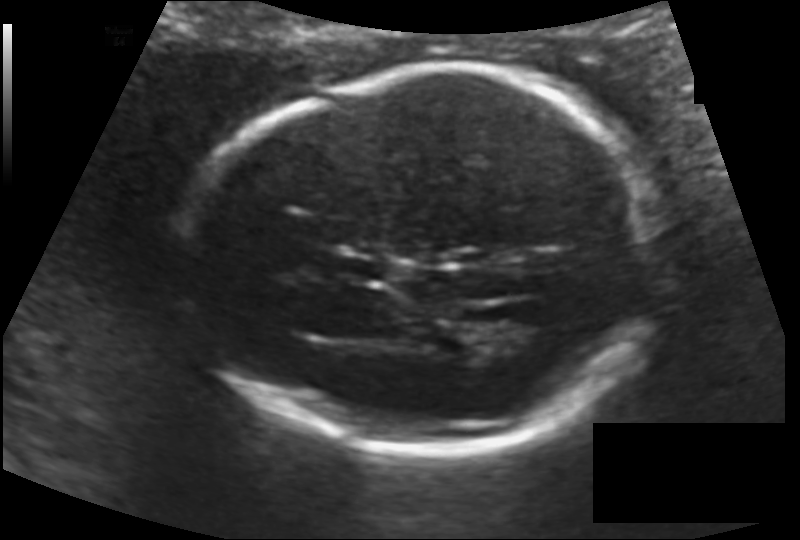
Fetal head ultrasound. Image width: 102.3 mm. Locate the cavum septum pellucidum.

CSP: [331,251,391,286]